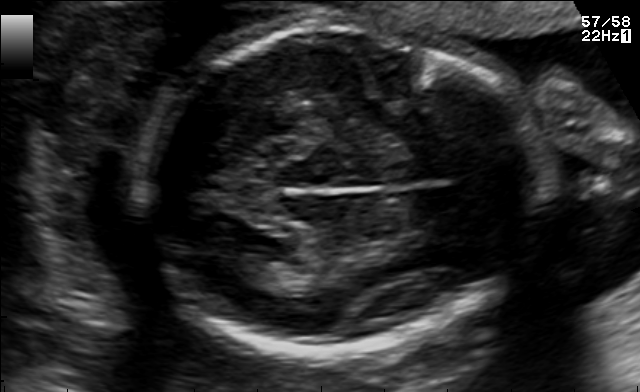
Fetal brain, trans-thalamic plane. Locate the fetal head.

Head: [141,23,541,352]